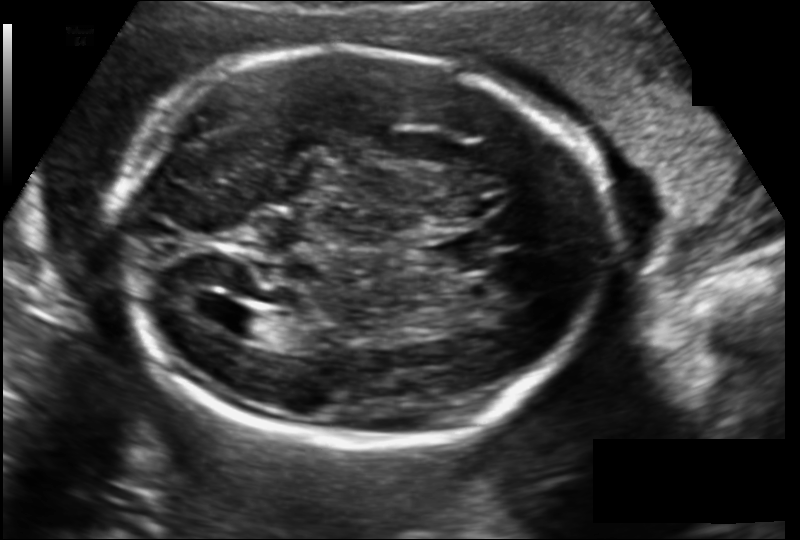
Fetal head ultrasound. Image width: 119.2 mm. Give [x1,y1,x2,y2] bounding boxes for each visible structure among: fetal head, CSP, LV.

Head: [113,48,606,443]
CSP: [425,230,487,278]
Lateral ventricle: [219,305,276,343]